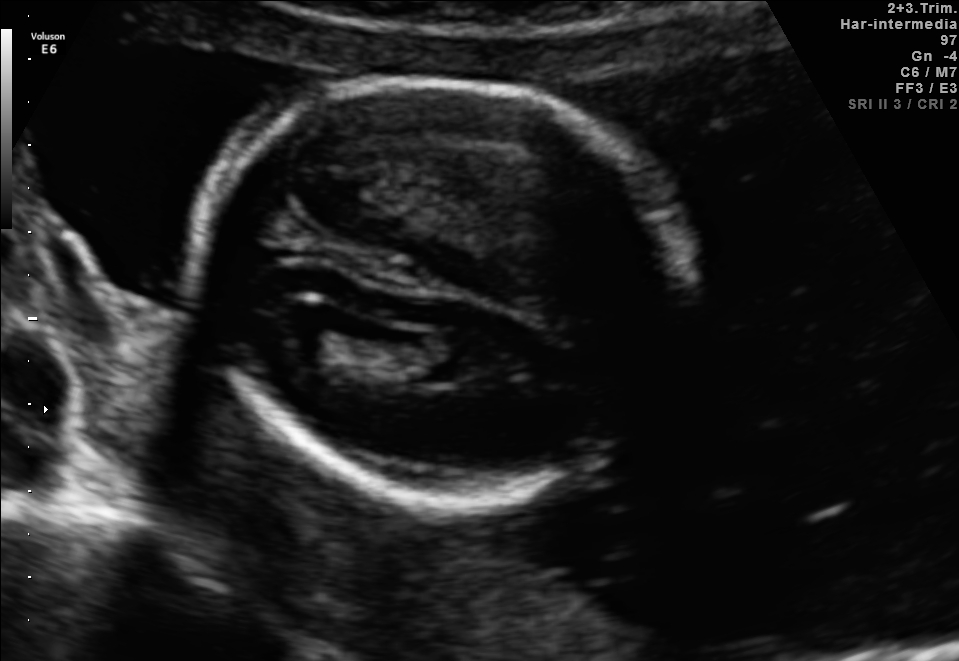
In this fetal brain, trans-ventricular plane, give the bounding box of the fetal head.

[181,69,716,512]